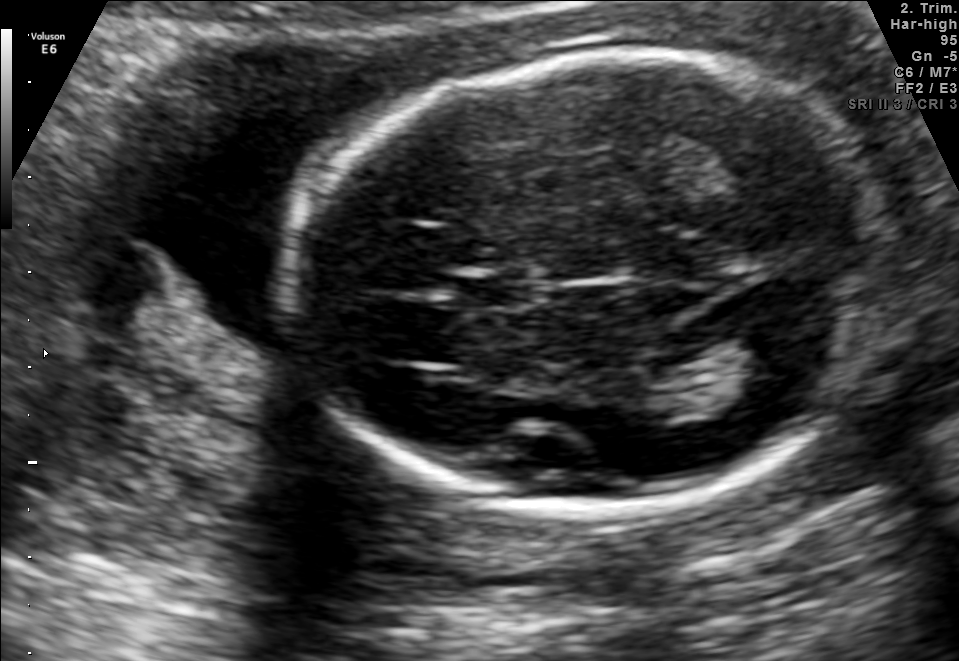
Fetal brain, trans-thalamic plane. Locate the cavum septum pellucidum.

CSP: [461,278,529,306]